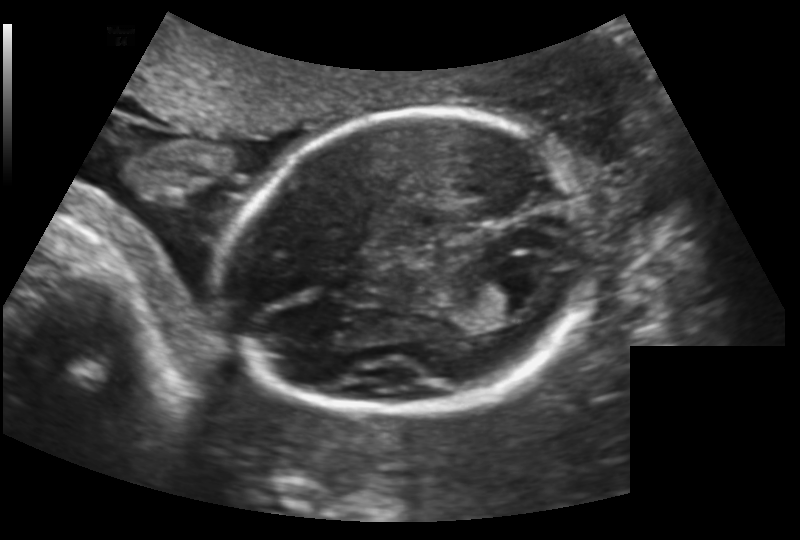
Fetal head ultrasound. Image width: 127.5 mm. Give [x1,y1,x2,y2] bounding boxes for each visible structure among: fetal head, CSP, LV.

Head: [227,110,598,415]
Lateral ventricle: [485,261,561,322]